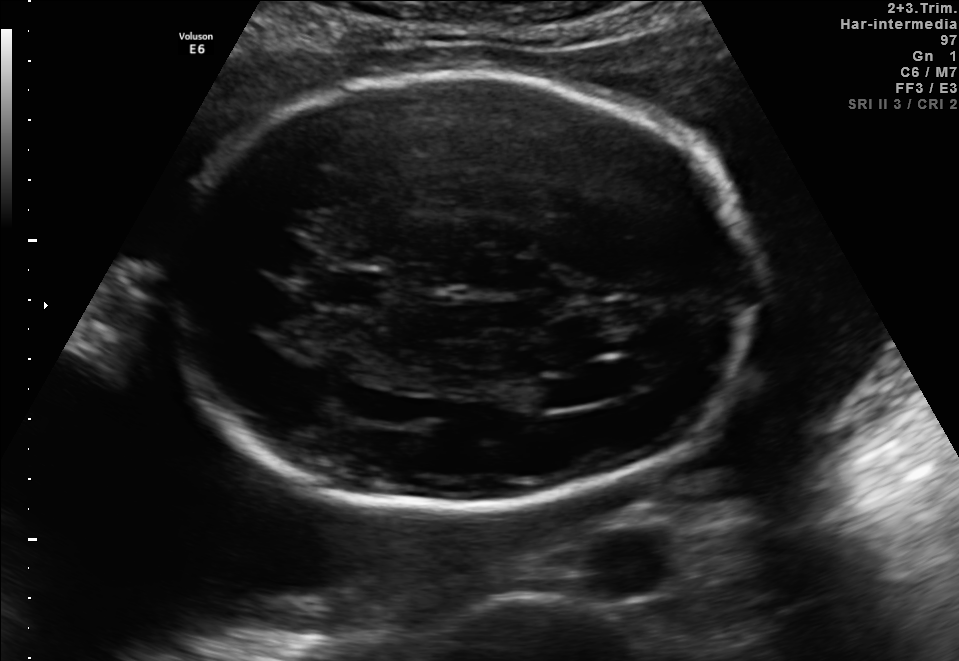
This is a 2D ultrasound frame. Does it show fetal abdomen, fetal brain, fetal femur, fetal thorax, maternal cervix, or other? If it's fetal brain and one of the three standard brain planes (trans-thalamic, trans-cerebellum, trans-ventricular), name which.

Fetal brain (trans-ventricular plane)